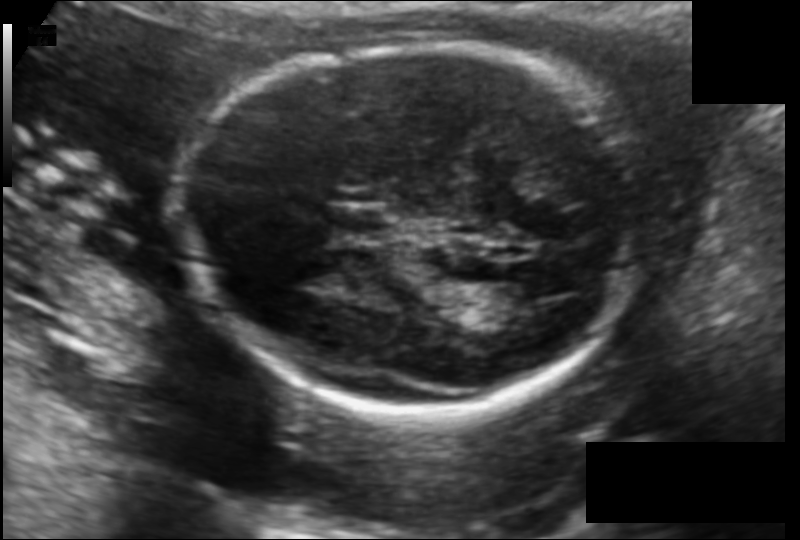
What is the fetal head circumference? Image width is 98.5 mm.

165.8 mm